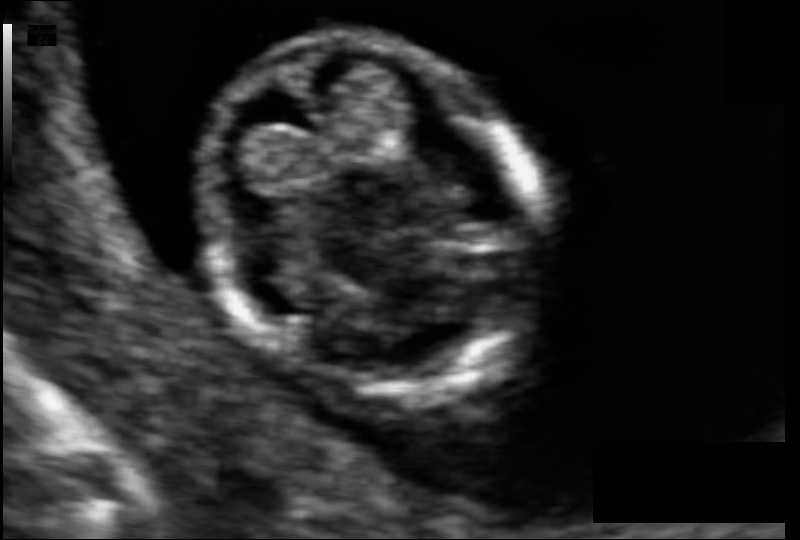
Estimate the fetal head circumference from this 2D ultrasound.

Head circumference: 74.1 mm (image width 50.8 mm).